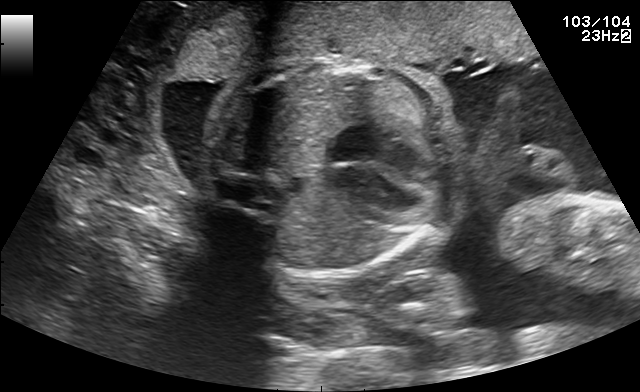
Which standard ultrasound plane is shown: fetal abdomen, fetal brain, fetal femur, fetal thorax, maternal cervix, or other? If it's fetal brain and one of the three standard brain planes (trans-thalamic, trans-cerebellum, trans-ventricular), name which.

Fetal thorax